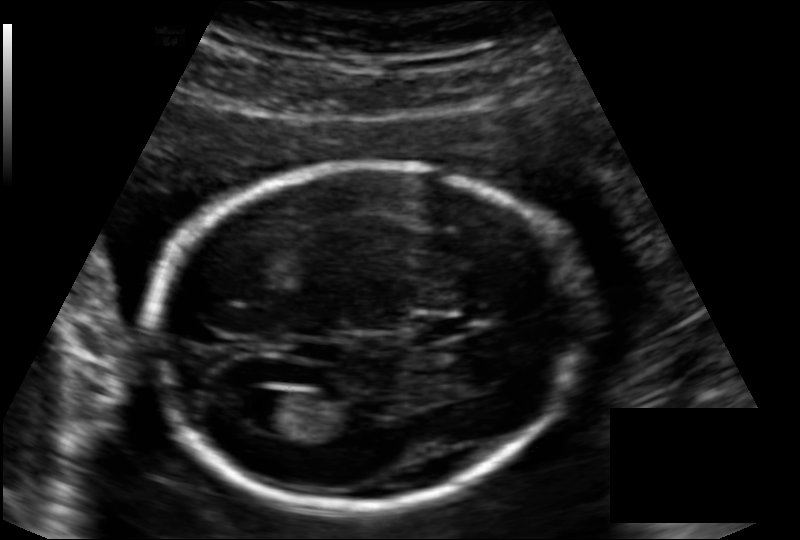
In this fetal head ultrasound, give the bounding box of the lateral ventricle. Image width: 108.5 mm.

[232,386,302,435]